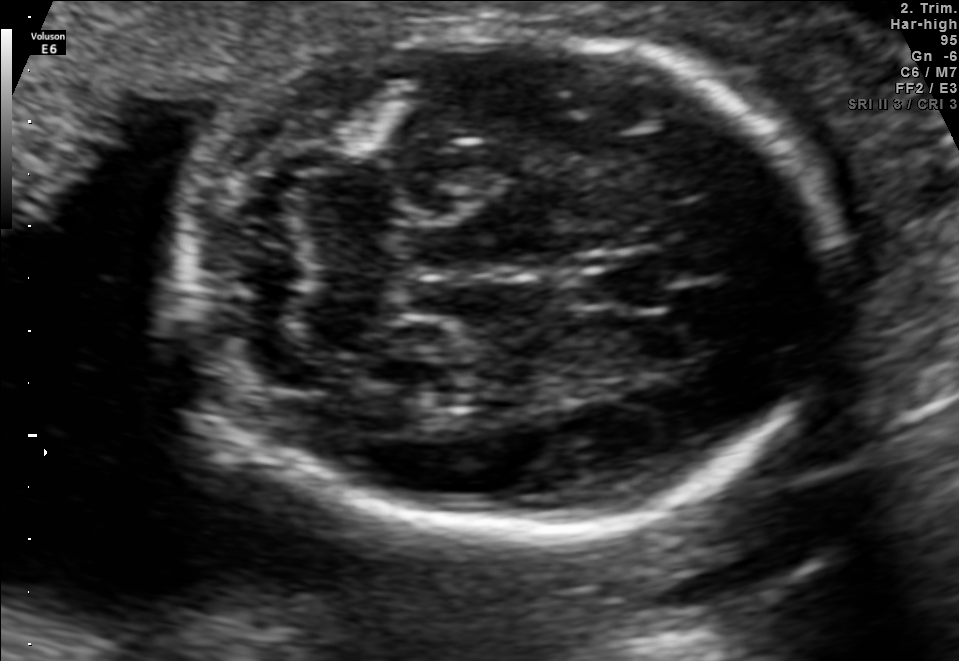
Fetal brain, trans-cerebellum plane. Locate the cavum septum pellucidum.

CSP: [584,261,677,316]